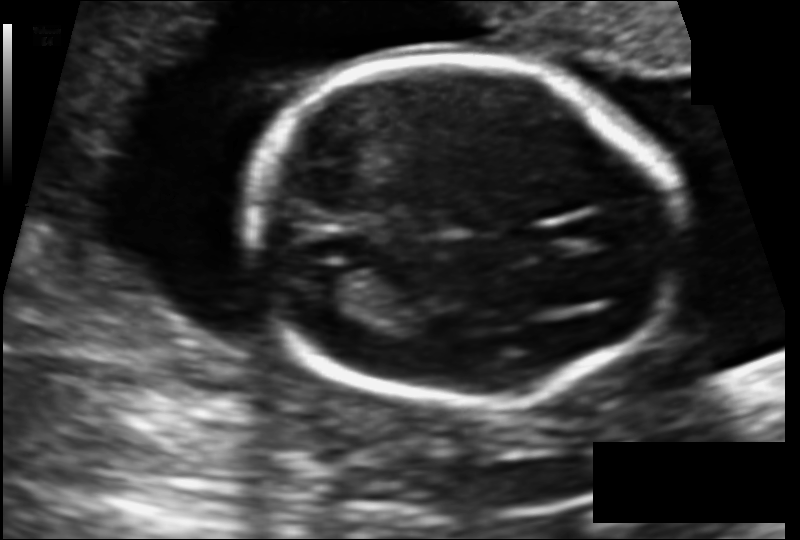
Estimate the fetal head circumference from this 2D ultrasound. Image width: 96.7 mm.

Head circumference: 153.8 mm.